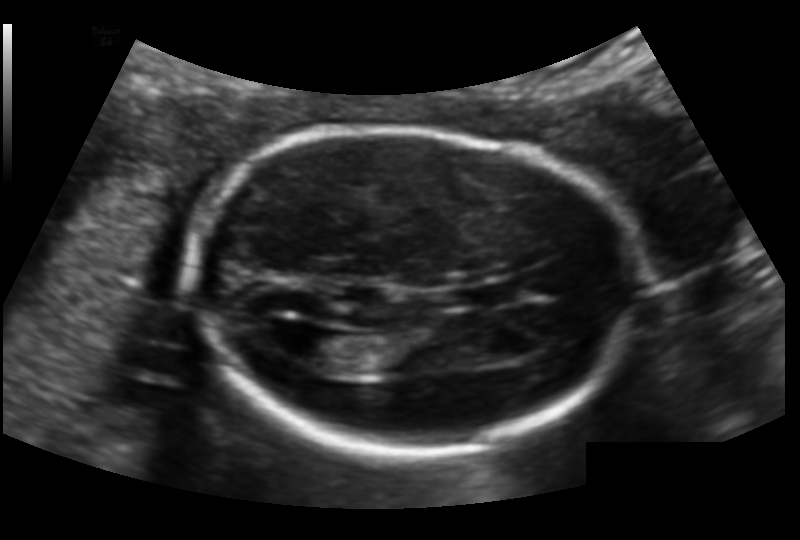
Estimate the fetal head circumference from this 2D ultrasound.

Head circumference: 167.1 mm (image width 105.5 mm).